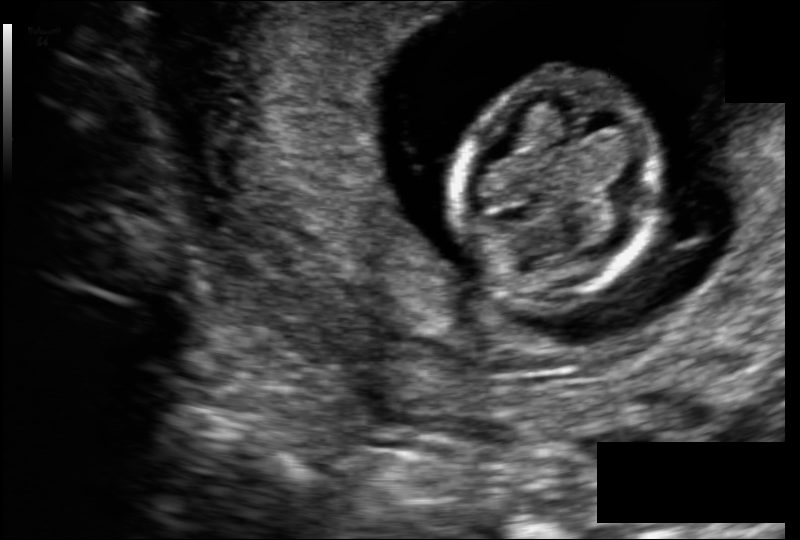
What is the fetal head circumference? Image width is 87.2 mm.

79.5 mm